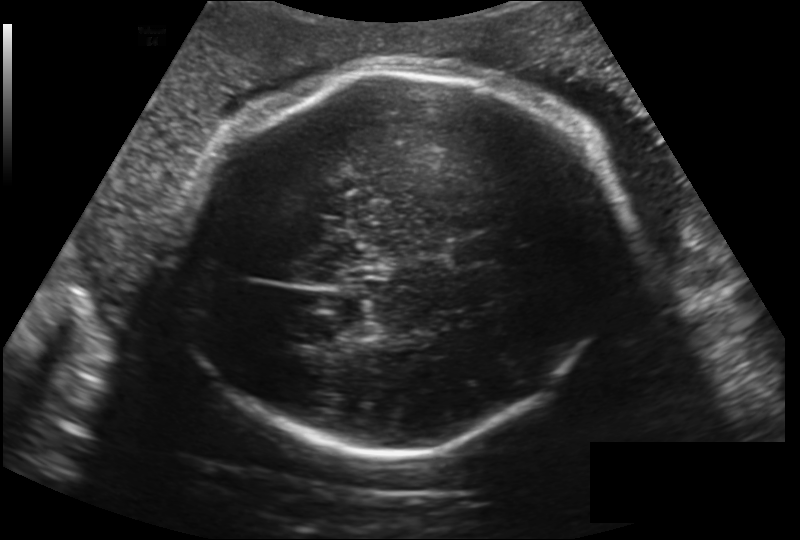
In this fetal head ultrasound, give bounding boxes for the head outline, cavum septum pellucidum (CSP), and lateral ventricle (LV), where visible. Image width: 179.4 mm.

Head: [179,62,616,455]